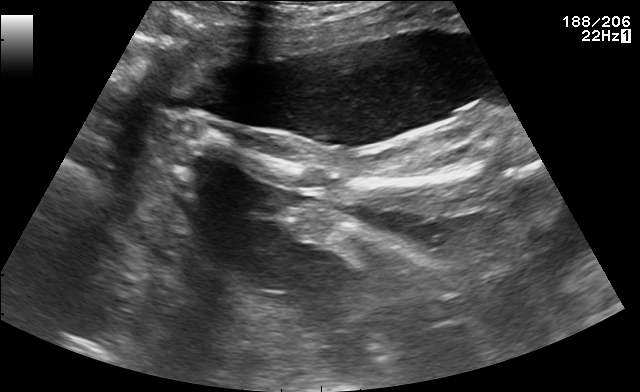
Classify this ultrasound image as one of these — fetal abdomen, fetal brain, fetal femur, fetal thorax, maternal cervix, or other. If it's fetal brain and one of the three standard brain planes (trans-thalamic, trans-cerebellum, trans-ventricular), name which.

Other